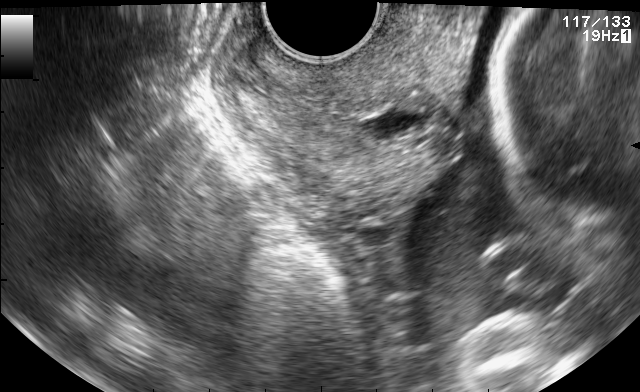
Which standard ultrasound plane is shown: fetal abdomen, fetal brain, fetal femur, fetal thorax, maternal cervix, or other? If it's fetal brain and one of the three standard brain planes (trans-thalamic, trans-cerebellum, trans-ventricular), name which.

Maternal cervix